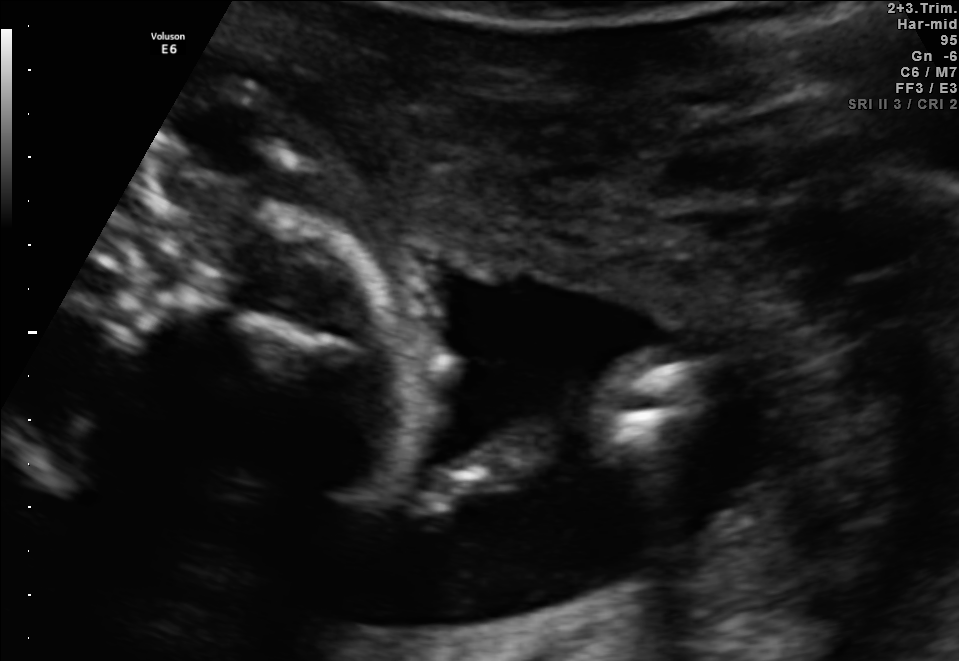
Classify this ultrasound image as one of these — fetal abdomen, fetal brain, fetal femur, fetal thorax, maternal cervix, or other. If it's fetal brain and one of the three standard brain planes (trans-thalamic, trans-cerebellum, trans-ventricular), name which.

Other